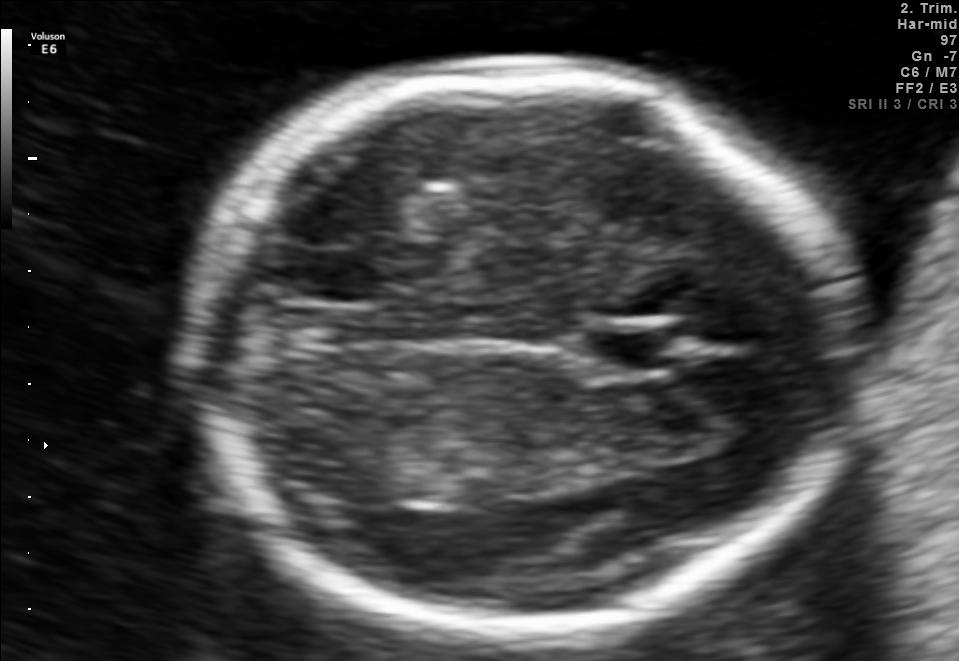
Fetal brain, trans-thalamic plane. Give [x1,y1,x2,y2] bounding boxes for each visible structure among: fetal head, CSP, LV.

Head: [187,66,852,647]
CSP: [590,323,686,376]